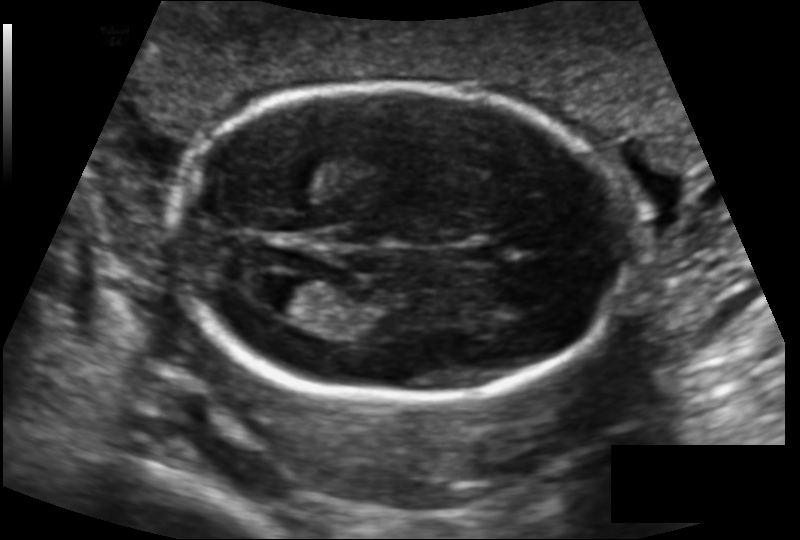
Fetal head ultrasound. Image width: 104.8 mm. Locate the lateral ventricle.

Lateral ventricle: [248,269,327,321]